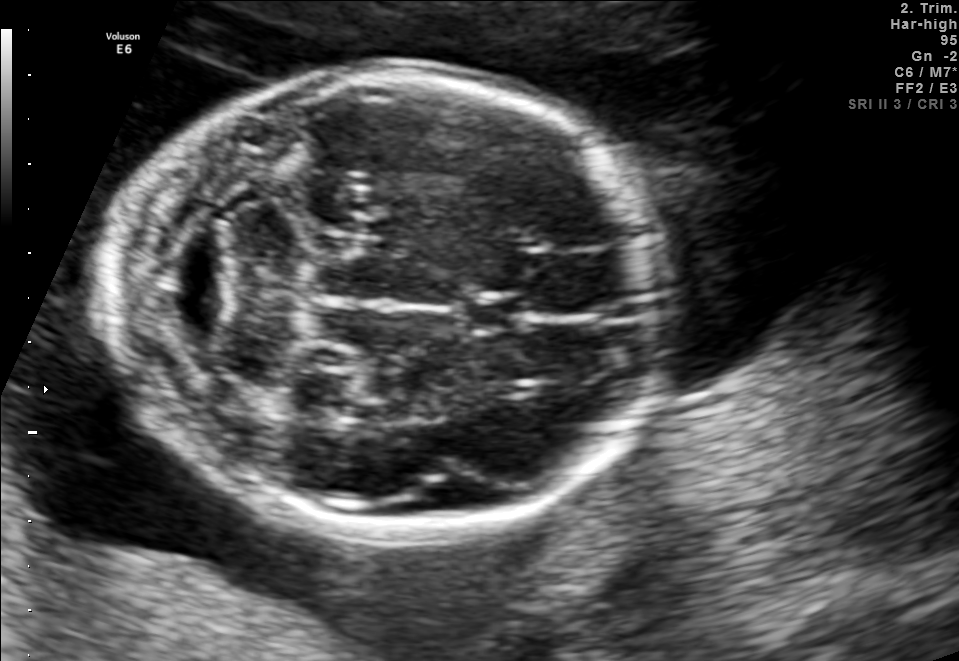
In this fetal brain, trans-cerebellum plane, give the bounding box of the fetal head.

[106,71,661,530]